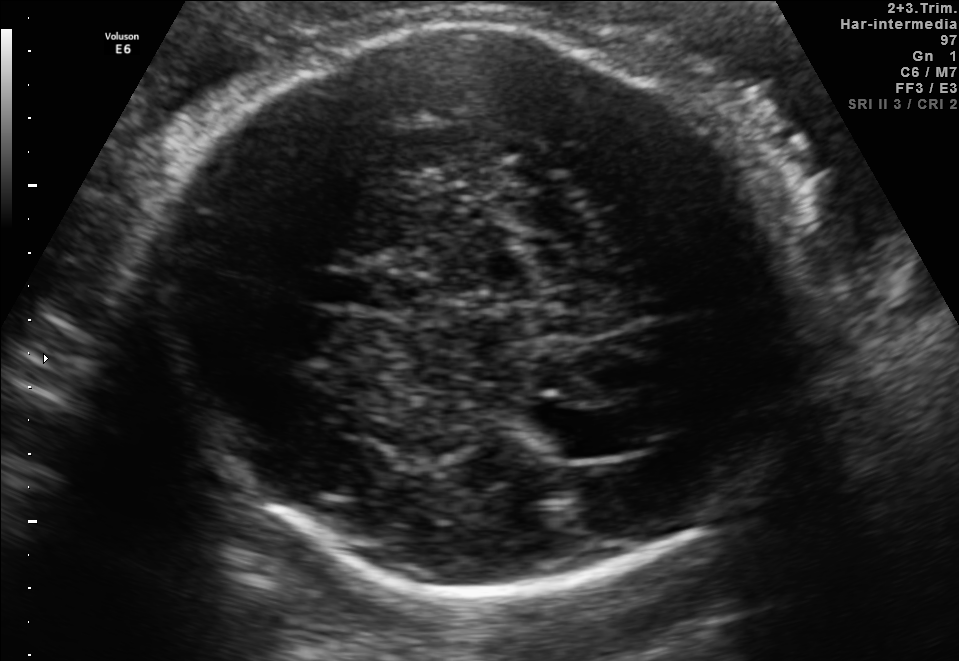
Fetal brain, trans-thalamic plane. Locate the lateral ventricle.

Lateral ventricle: [537,405,631,463]